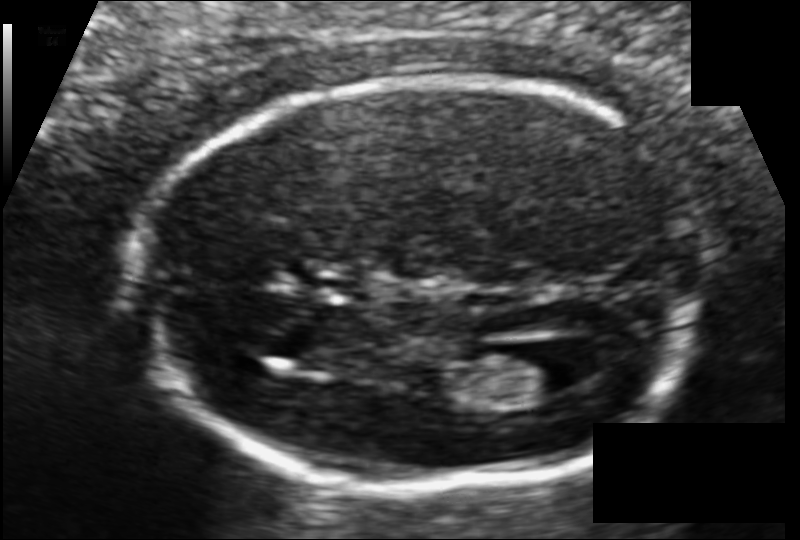
In this fetal head ultrasound, give bounding boxes for the head outline, cavum septum pellucidum (CSP), and lateral ventricle (LV), where visible. Image width: 83.6 mm.

Head: [136,79,702,492]
Lateral ventricle: [493,336,589,405]